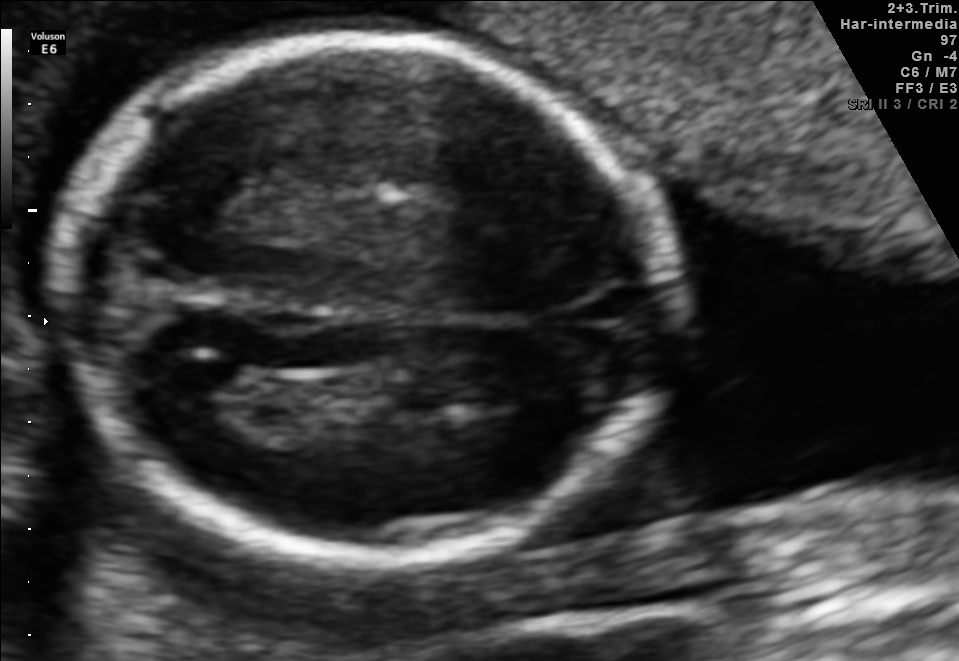
Fetal brain, trans-thalamic plane. Locate the fetal head and, if visible, the cavum septum pellucidum (CSP) and lateral ventricle (LV). Give bounding boxes as [x1,y1,x2,y2].

Head: [60,38,671,559]
Lateral ventricle: [226,379,361,433]